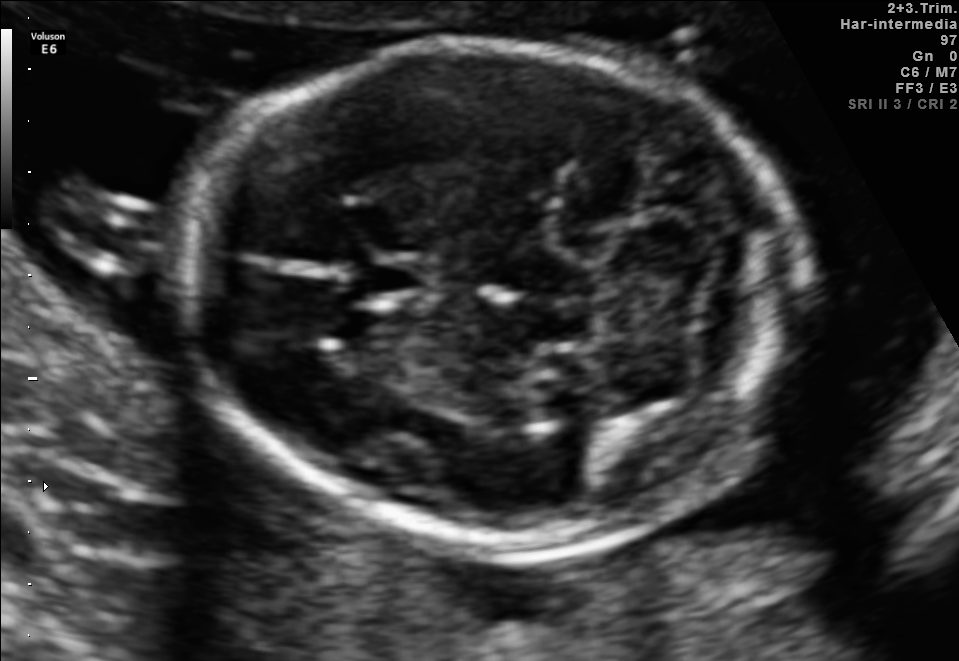
In this fetal brain, trans-cerebellum plane, give the bounding box of the fetal head.

[183,44,808,543]